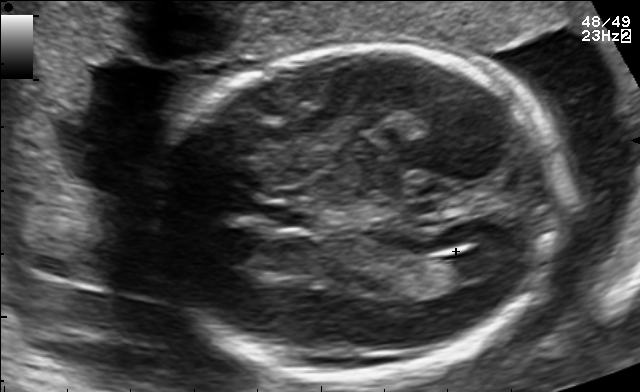
In this fetal brain, trans-ventricular plane, give the bounding box of the cavum septum pellucidum.

[253,198,322,235]